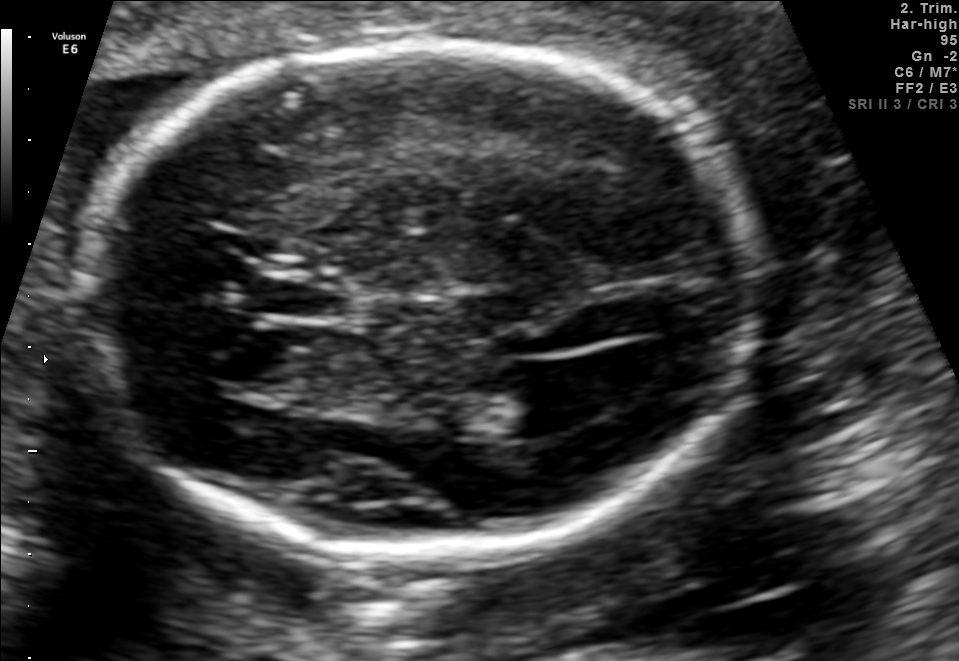
Fetal brain, trans-ventricular plane. Locate the fetal head and, if visible, the cavum septum pellucidum (CSP) and lateral ventricle (LV). Give bounding boxes as [x1,y1,x2,y2].

Head: [67,32,772,571]
CSP: [248,265,356,326]
Lateral ventricle: [497,351,618,441]